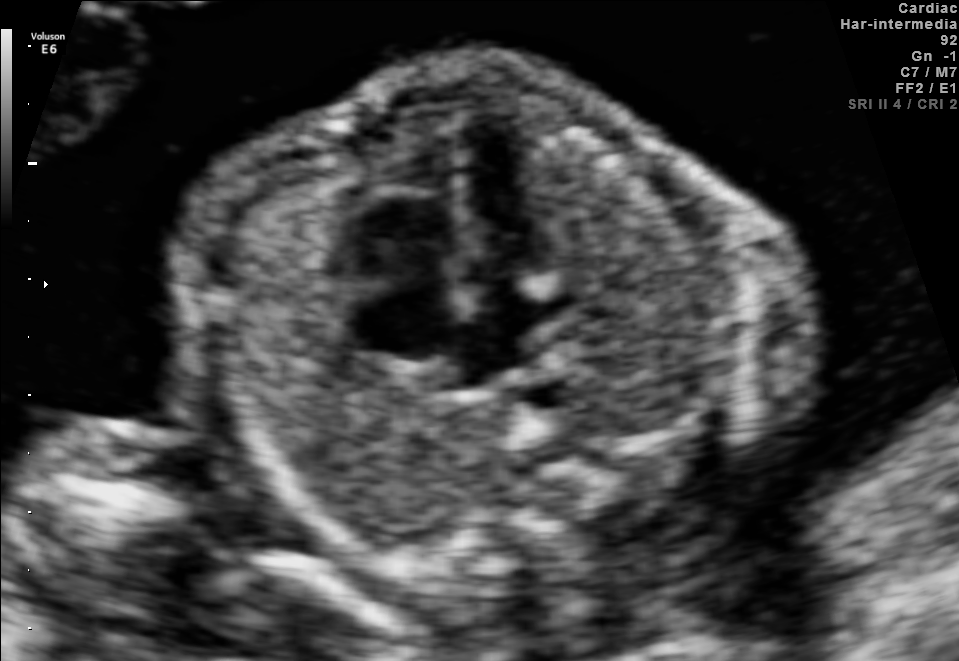
Which standard ultrasound plane is shown: fetal abdomen, fetal brain, fetal femur, fetal thorax, maternal cervix, or other? If it's fetal brain and one of the three standard brain planes (trans-thalamic, trans-cerebellum, trans-ventricular), name which.

Fetal thorax